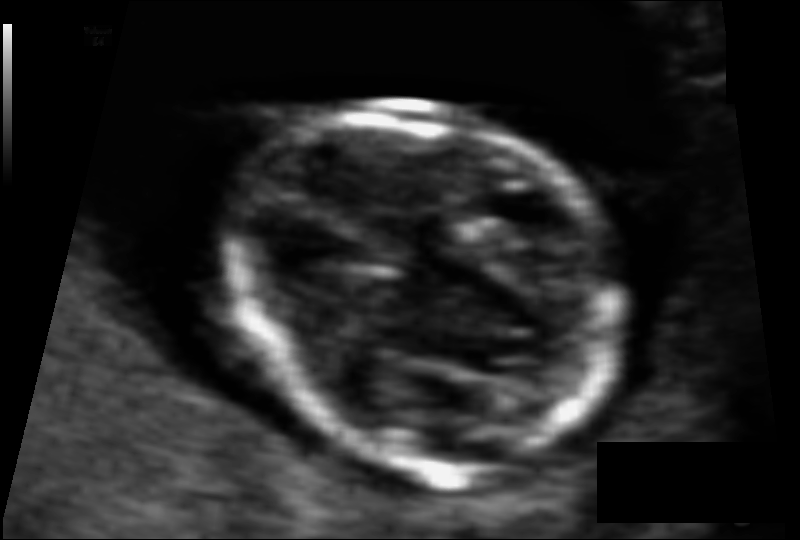
Measure the fetal head circumference shown in this ultrasound image. Image width: 50.5 mm.

Head circumference: 75.2 mm.